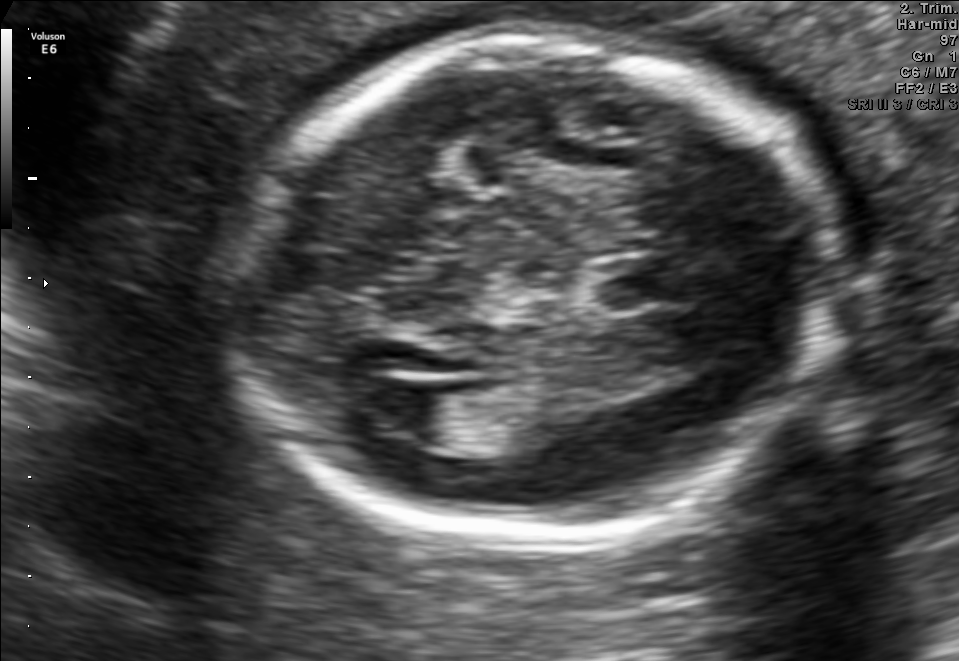
Fetal brain, trans-ventricular plane. Where is the lateral ventricle?

Lateral ventricle bounding box: [363,374,449,441]